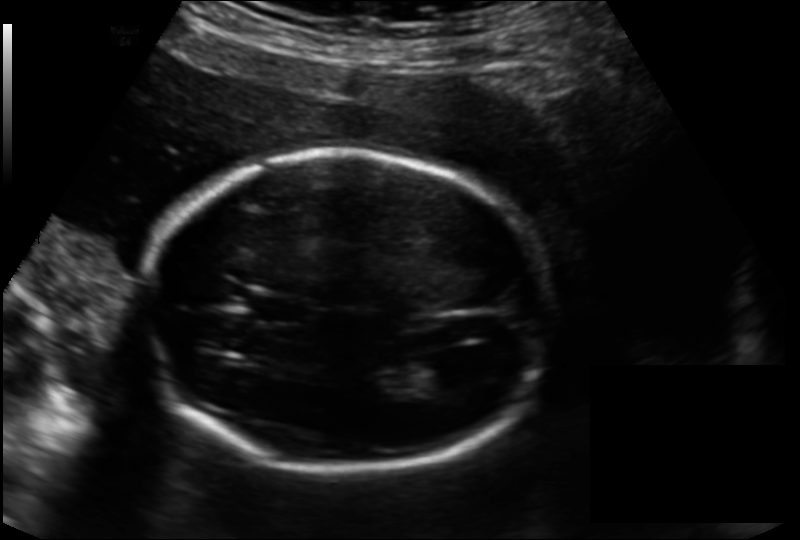
Estimate the fetal head circumference from this 2D ultrasound.

Head circumference: 197.8 mm (image width 133.1 mm).